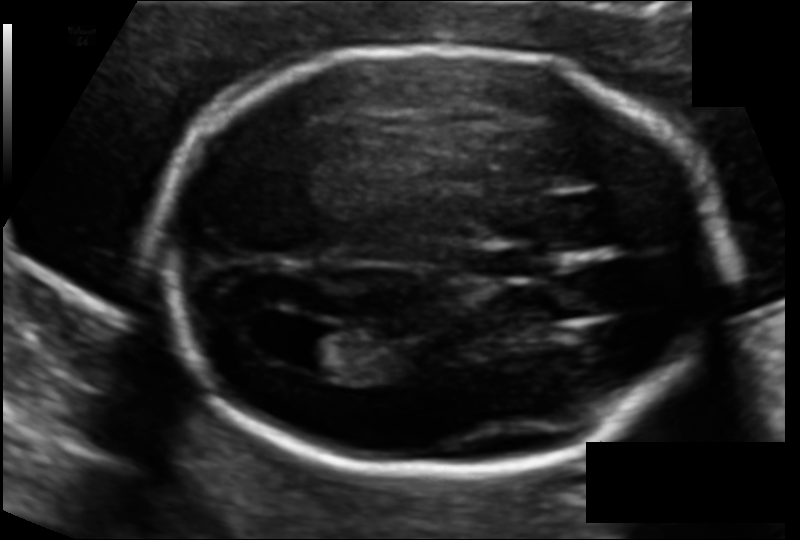
Fetal head ultrasound. Image width: 89.4 mm. Locate the lateral ventricle.

Lateral ventricle: [291,320,371,384]